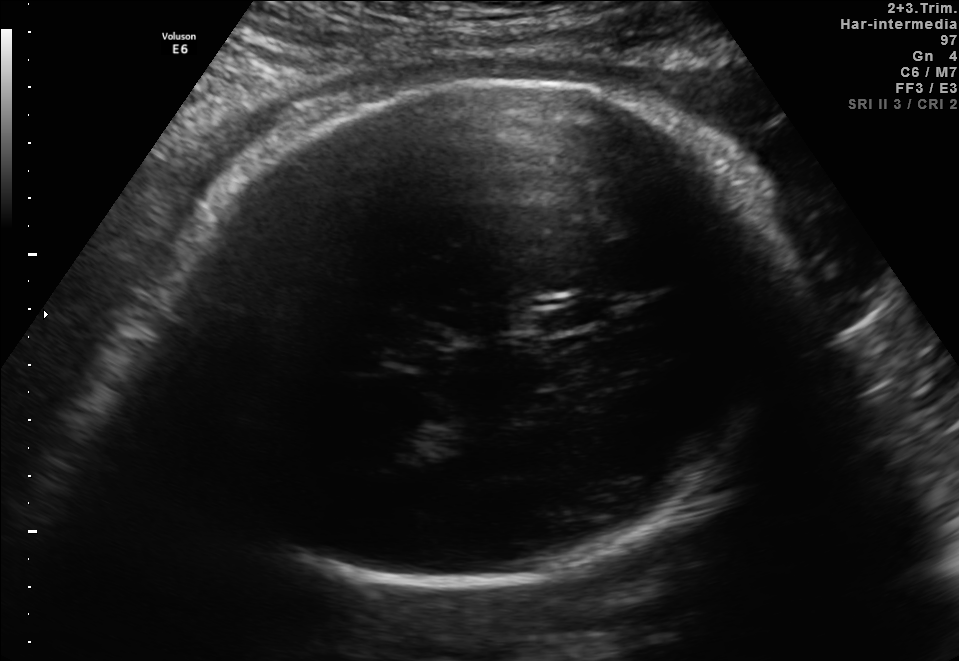
This is a 2D ultrasound frame. Does it show fetal abdomen, fetal brain, fetal femur, fetal thorax, maternal cervix, or other? If it's fetal brain and one of the three standard brain planes (trans-thalamic, trans-cerebellum, trans-ventricular), name which.

Fetal brain (trans-thalamic plane)